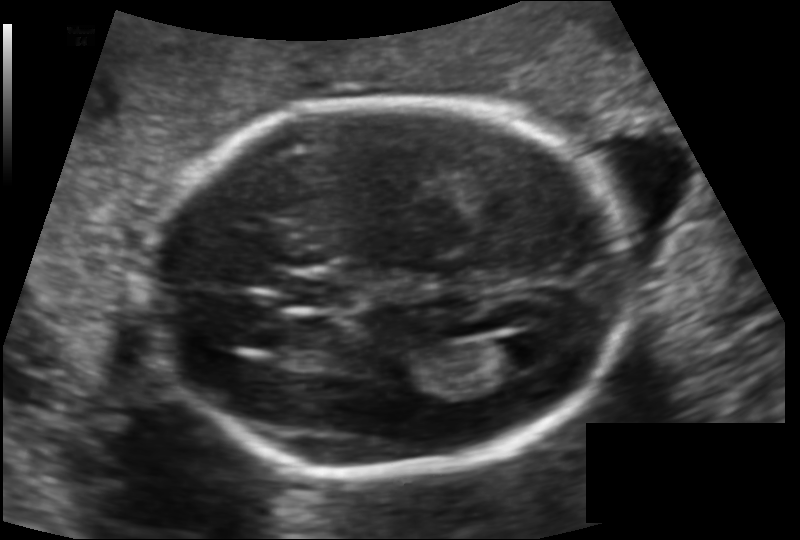
From this fetal ultrasound, estimate the head circumference (image width 100.1 mm).

Head circumference: 173.2 mm.